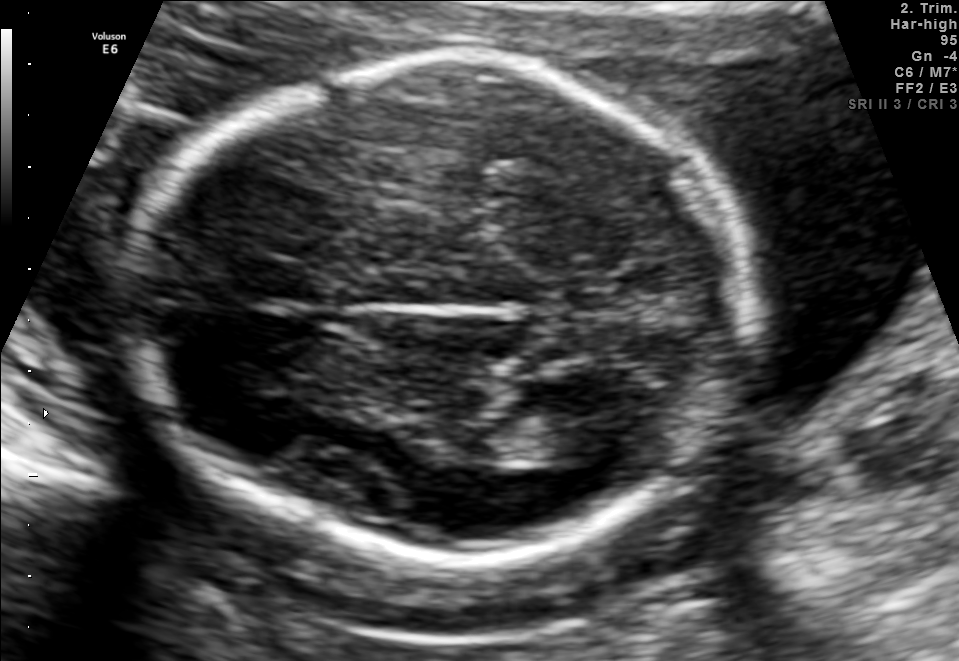
In this fetal brain, trans-thalamic plane, give bounding boxes for the head outline, cavum septum pellucidum (CSP), and lateral ventricle (LV), where visible.

Head: [126,64,757,561]
Lateral ventricle: [515,409,619,469]